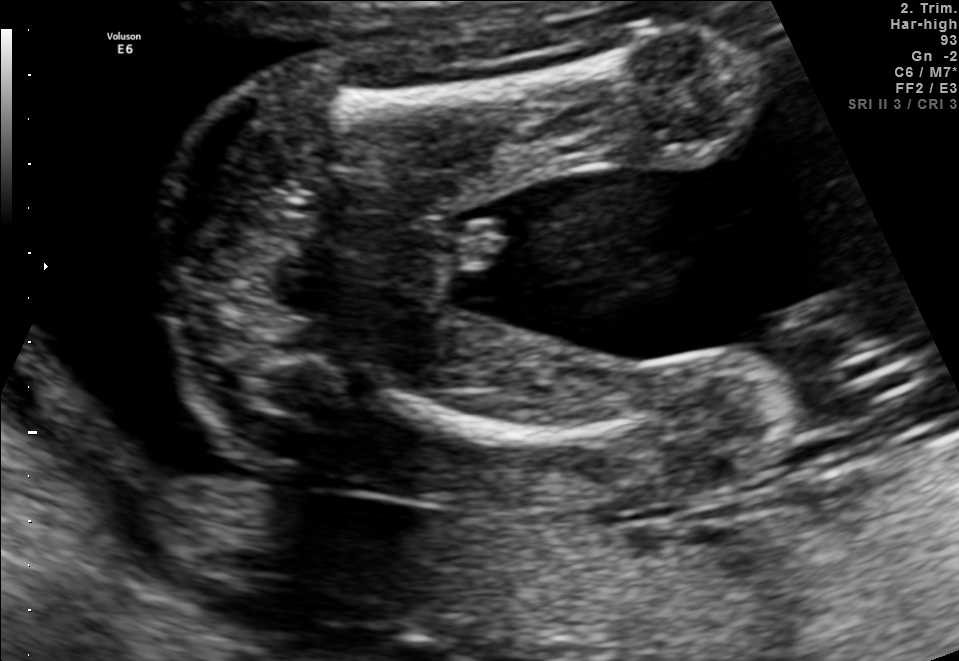
Identify the standard plane in this ultrasound image: fetal abdomen, fetal brain, fetal femur, fetal thorax, maternal cervix, or other. If it's fetal brain and one of the three standard brain planes (trans-thalamic, trans-cerebellum, trans-ventricular), name which.

Fetal femur